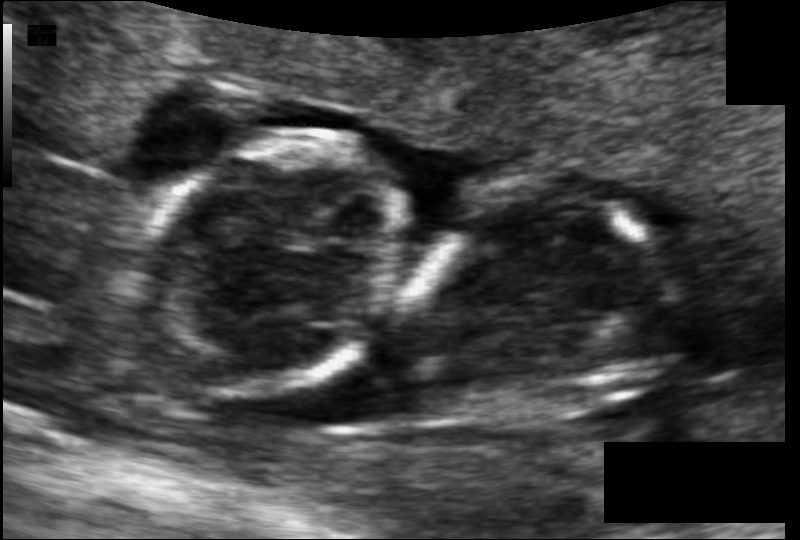
Measure the fetal head circumference shown in this ultrasound image. Image width: 68.1 mm.

Head circumference: 76.3 mm.